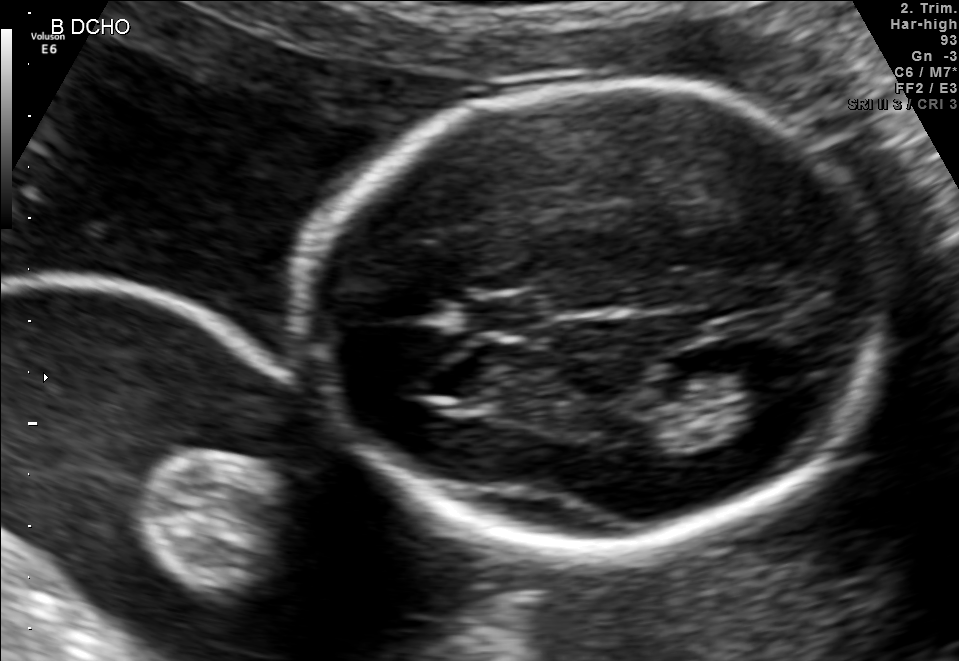
Fetal brain, trans-thalamic plane. Where is the lateral ventricle?

Lateral ventricle bounding box: [709,332,809,422]